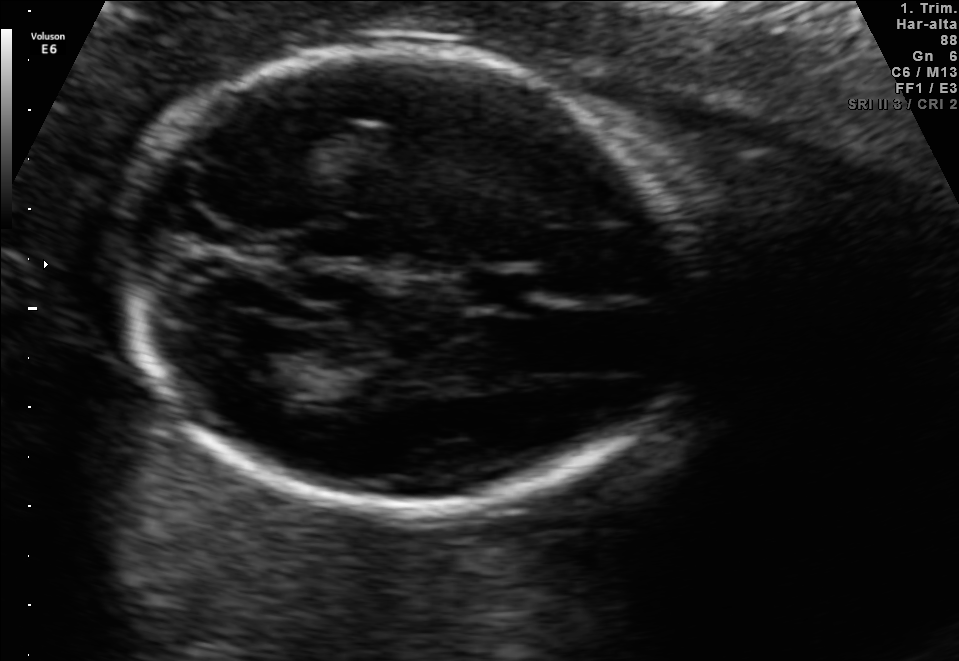
Fetal brain, trans-thalamic plane. Locate the cavum septum pellucidum.

CSP: [464,273,531,307]